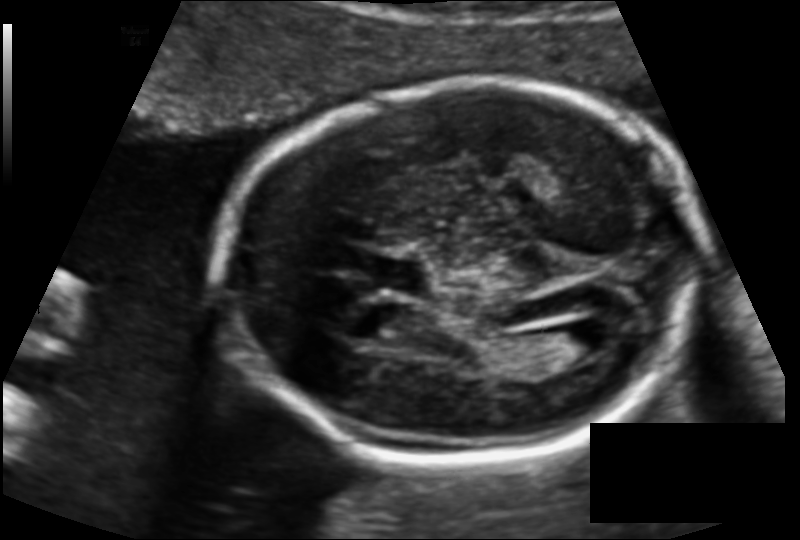
What is the fetal head circumference? Image width is 99.5 mm.

173.9 mm